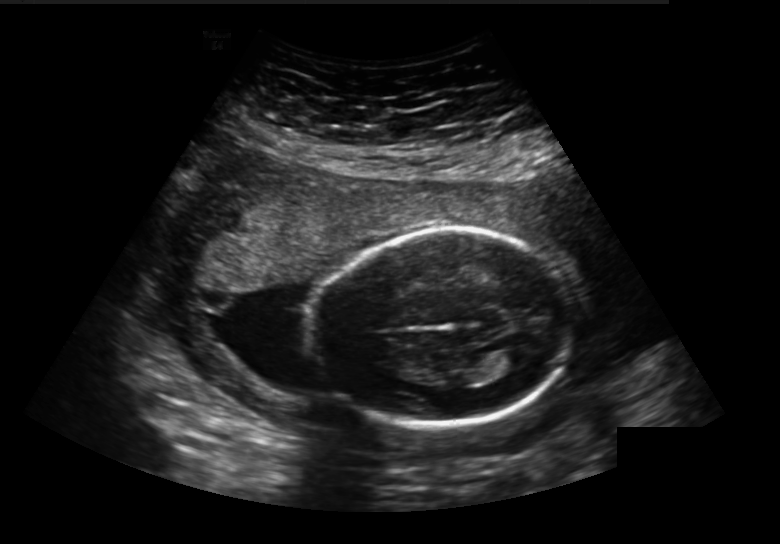
From this fetal ultrasound, estimate the head circumference (image width 184.0 mm).

Head circumference: 176.3 mm.